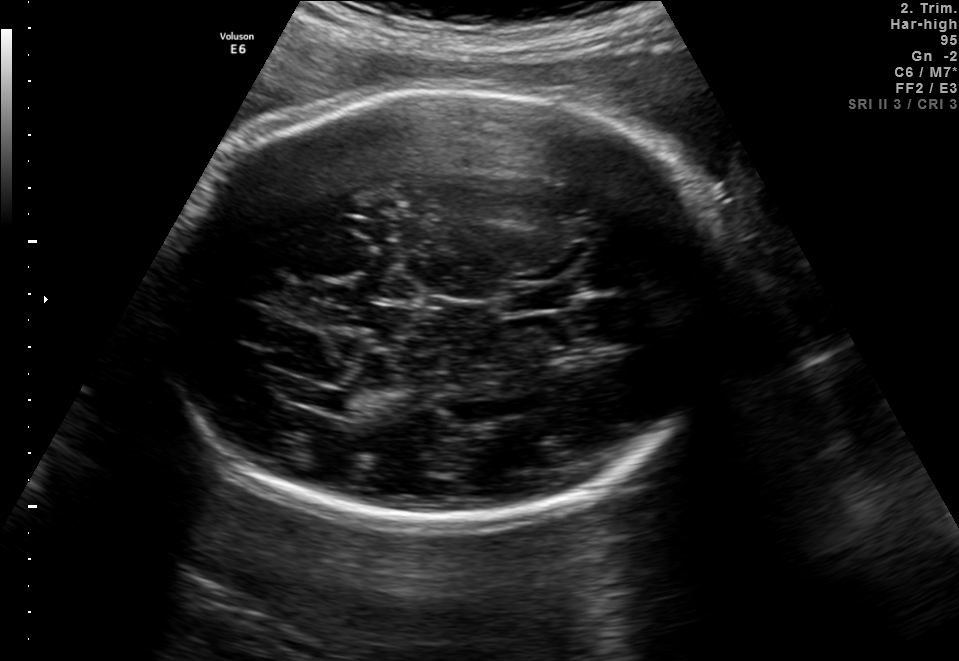
Fetal brain, trans-thalamic plane. Where is the cavum septum pellucidum?

CSP bounding box: [504,284,568,312]